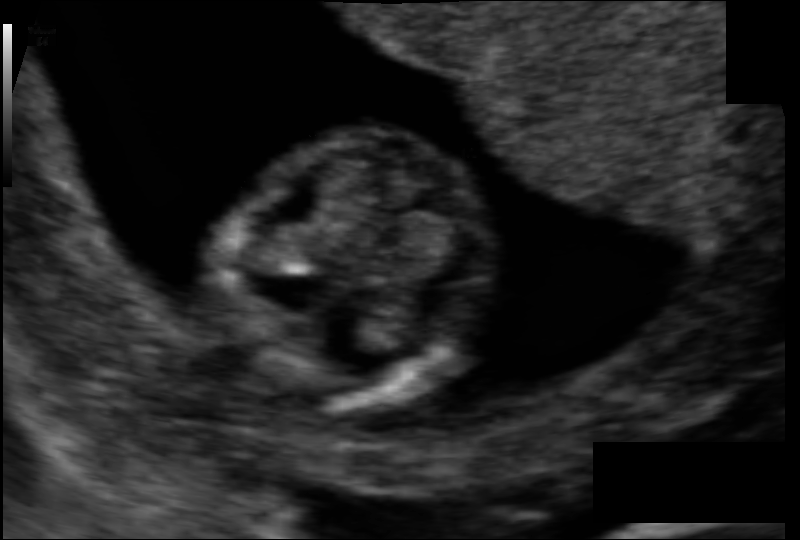
Fetal head ultrasound. Image width: 61.7 mm. Locate the fetal head and, if visible, the cavum septum pellucidum (CSP) and lateral ventricle (LV). Give bounding boxes as [x1,y1,x2,y2].

Head: [221,130,494,408]